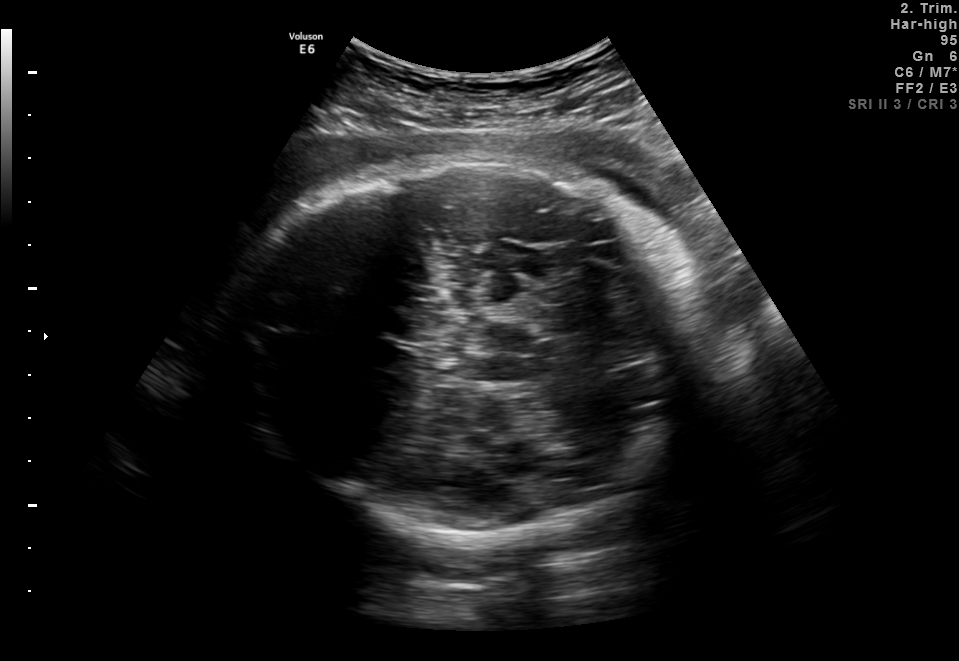
Fetal brain, trans-thalamic plane. Locate the fetal head.

Head: [225,158,706,535]